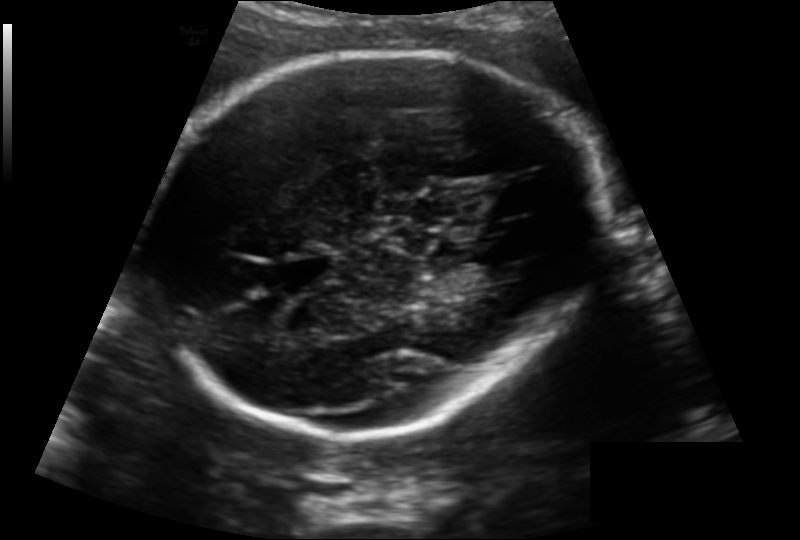
Fetal head ultrasound. Image width: 130.3 mm. Where is the cavum septum pellucidum?

CSP bounding box: [272,247,340,296]